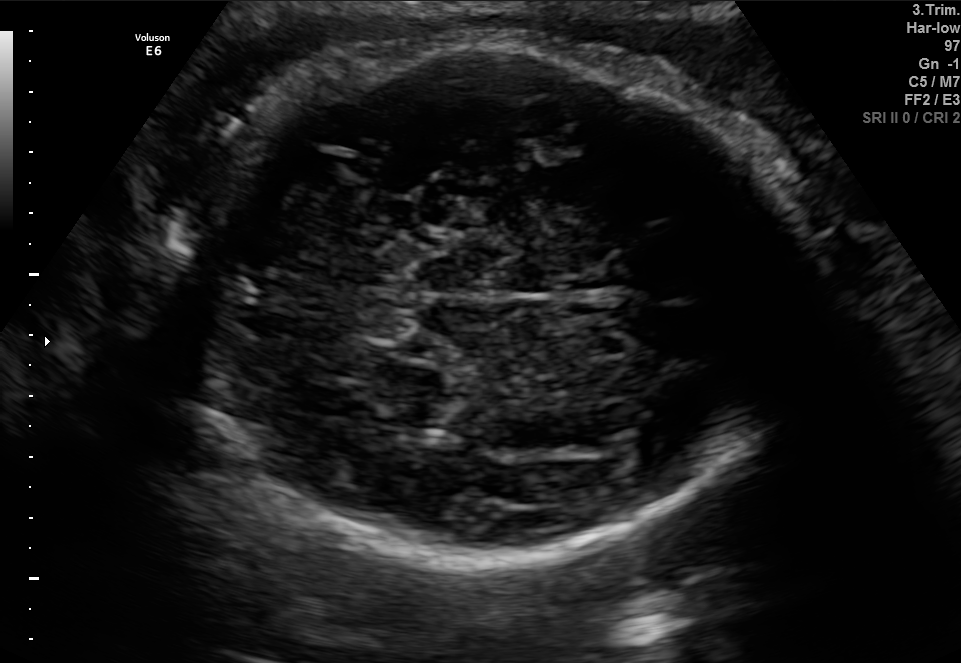
Fetal brain, trans-cerebellum plane. Locate the fetal head and, if visible, the cavum septum pellucidum (CSP) and lateral ventricle (LV). Give bounding boxes as [x1,y1,x2,y2].

Head: [161,40,790,561]